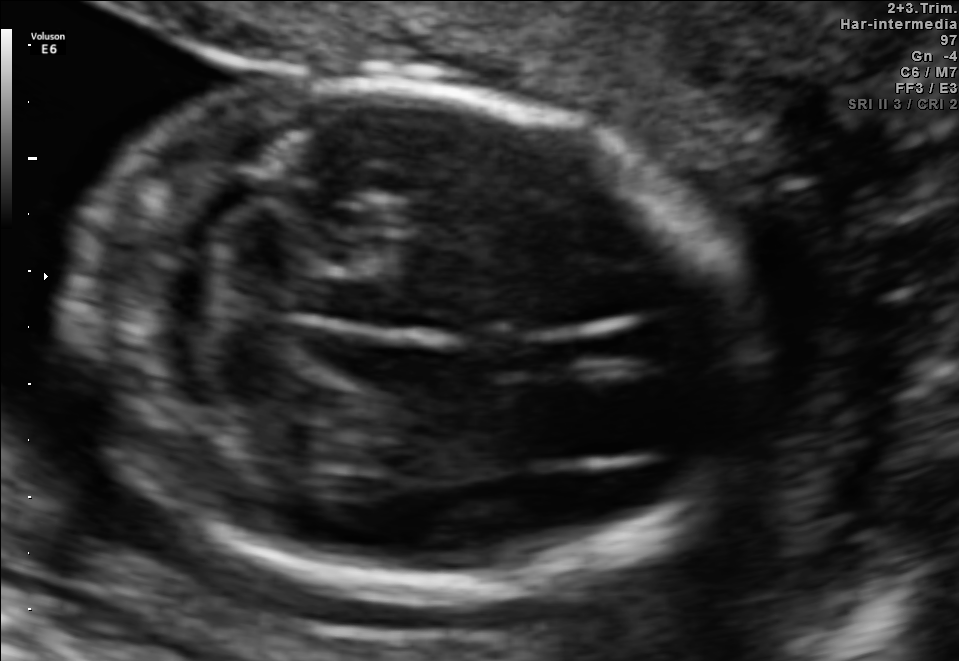
Fetal brain, trans-cerebellum plane. Locate the fetal head and, if visible, the cavum septum pellucidum (CSP) and lateral ventricle (LV). Give bounding boxes as [x1,y1,x2,y2].

Head: [69,84,750,585]
CSP: [478,330,581,381]